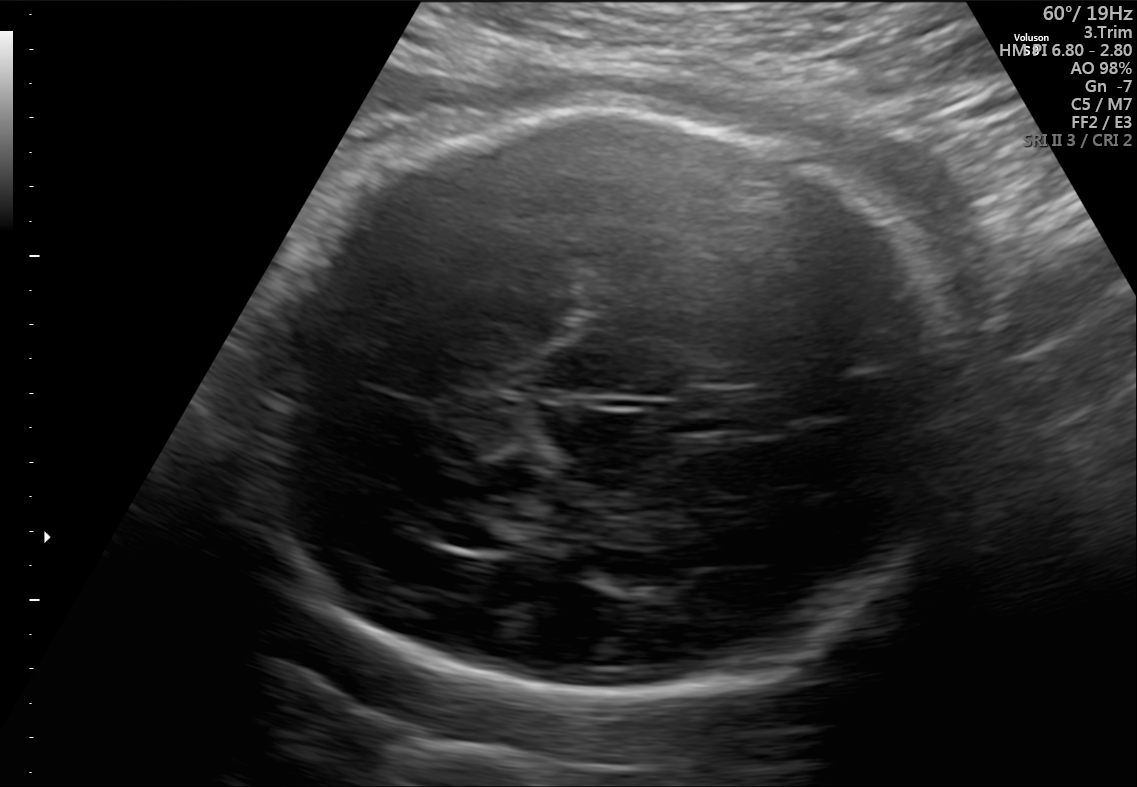
Fetal brain, trans-thalamic plane. Locate the fetal head and, if visible, the cavum septum pellucidum (CSP) and lateral ventricle (LV). Give bounding boxes as [x1,y1,x2,y2].

Head: [242,110,969,699]
CSP: [680,390,757,434]
Lateral ventricle: [426,508,523,558]